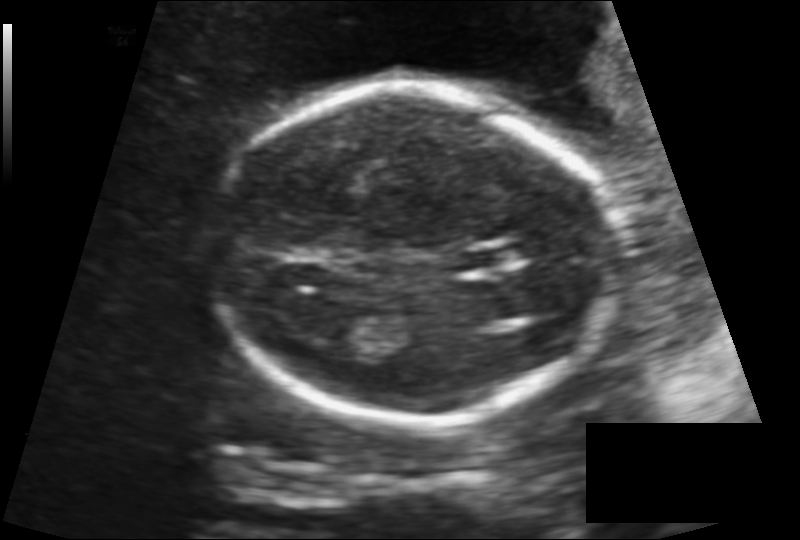
Estimate the fetal head circumference from this 2D ultrasound.

Head circumference: 168.3 mm (image width 110.1 mm).